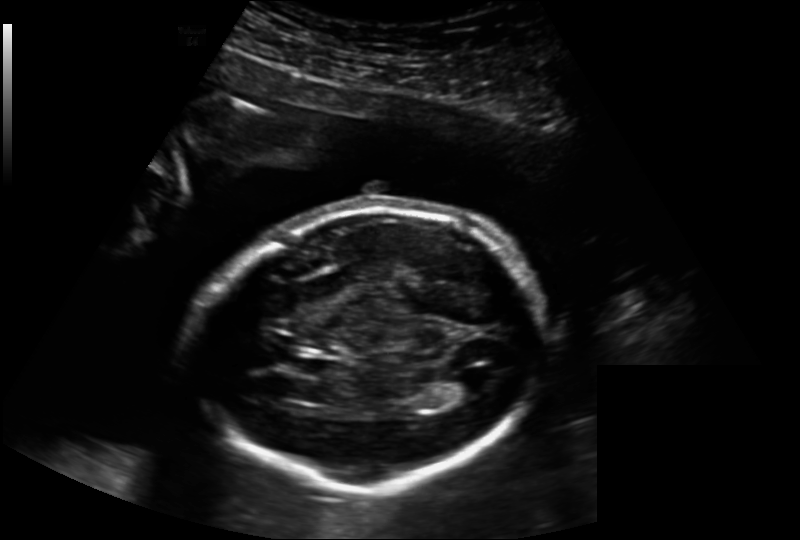
Fetal head ultrasound. Image width: 161.7 mm. Locate the cavum septum pellucidum.

CSP: [286,351,333,380]